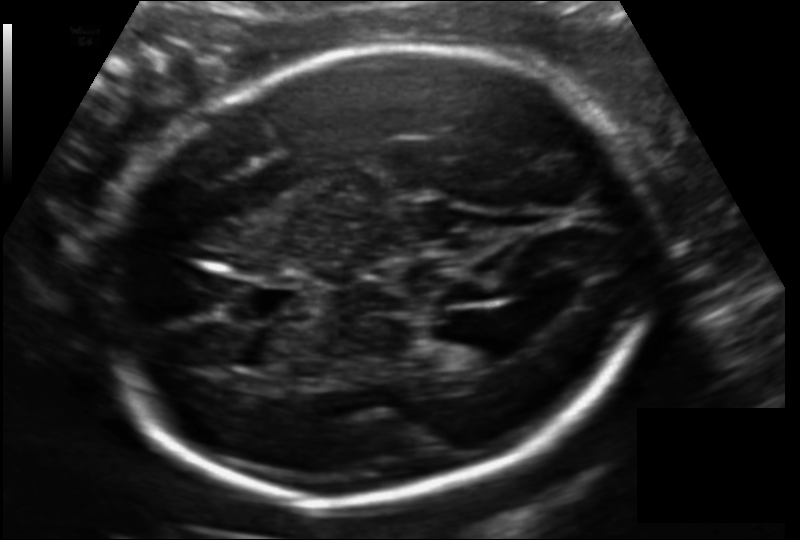
In this fetal head ultrasound, give the bounding box of the cavum septum pellucidum. Image width: 111.6 mm.

[238,277,311,325]